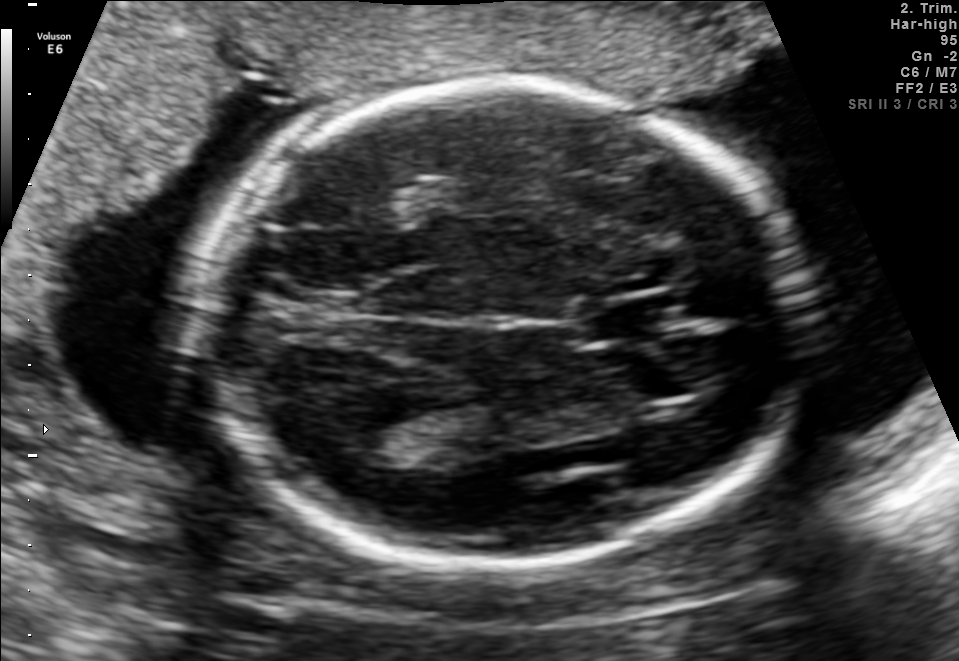
Fetal brain, trans-thalamic plane. Where is the lateral ventricle?

Lateral ventricle bounding box: [319,410,442,473]